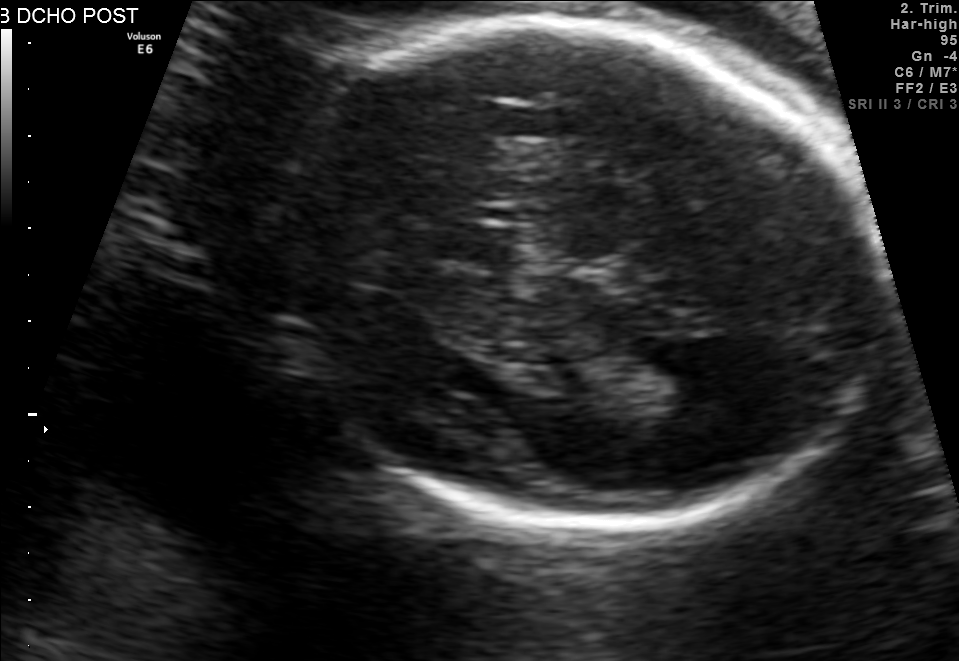
Fetal brain, trans-thalamic plane. Where is the cavum septum pellucidum?

CSP bounding box: [443,221,516,265]